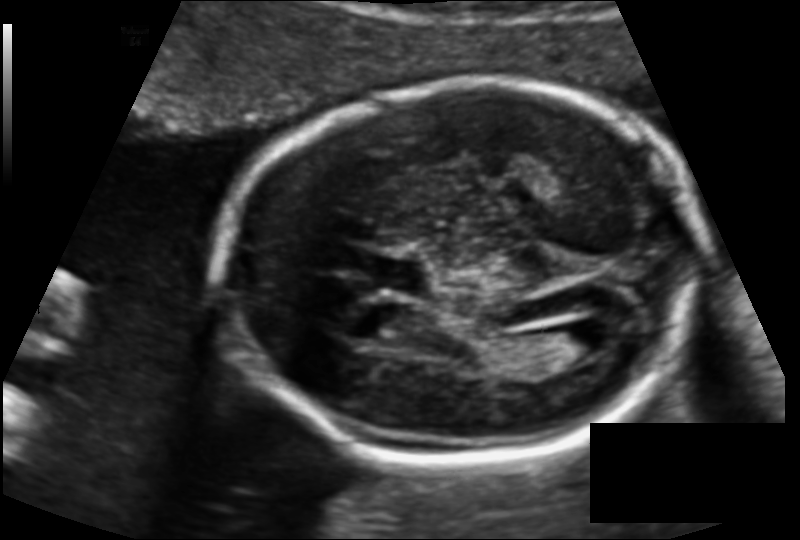
Estimate the fetal head circumference from this 2D ultrasound. Image width: 99.5 mm.

Head circumference: 173.9 mm.